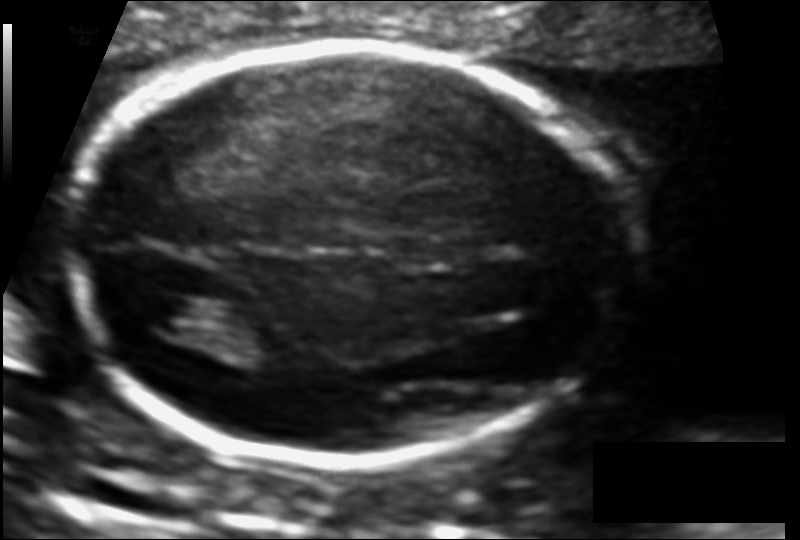
Measure the fetal head circumference shown in this ultrasound image. Image width: 88.9 mm.

Head circumference: 178.2 mm.